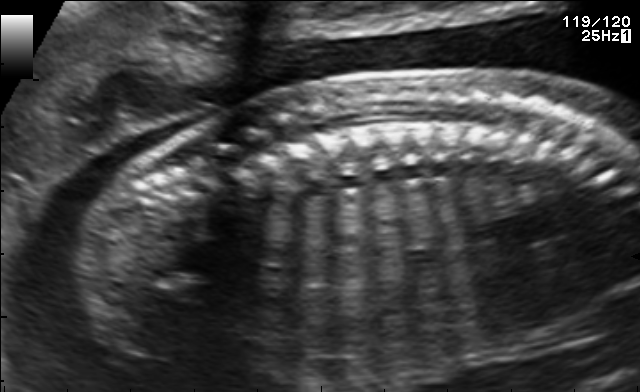
Identify the standard plane in this ultrasound image: fetal abdomen, fetal brain, fetal femur, fetal thorax, maternal cervix, or other. If it's fetal brain and one of the three standard brain planes (trans-thalamic, trans-cerebellum, trans-ventricular), name which.

Other